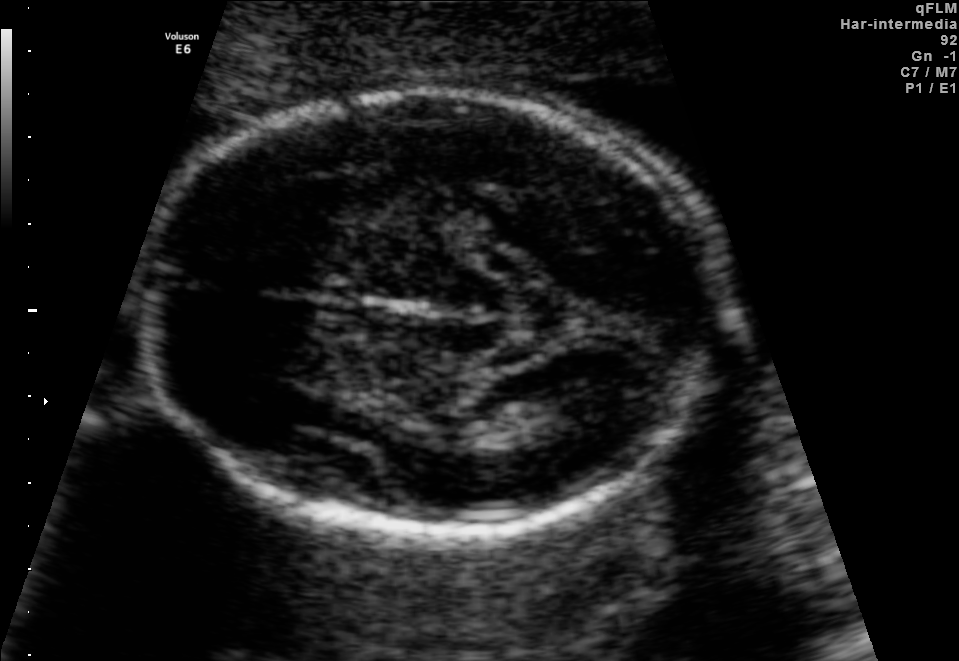
Fetal brain, trans-thalamic plane. Give [x1,y1,x2,y2] bounding boxes for each visible structure among: fetal head, CSP, LV.

Head: [144,91,715,528]
Lateral ventricle: [521,371,625,446]